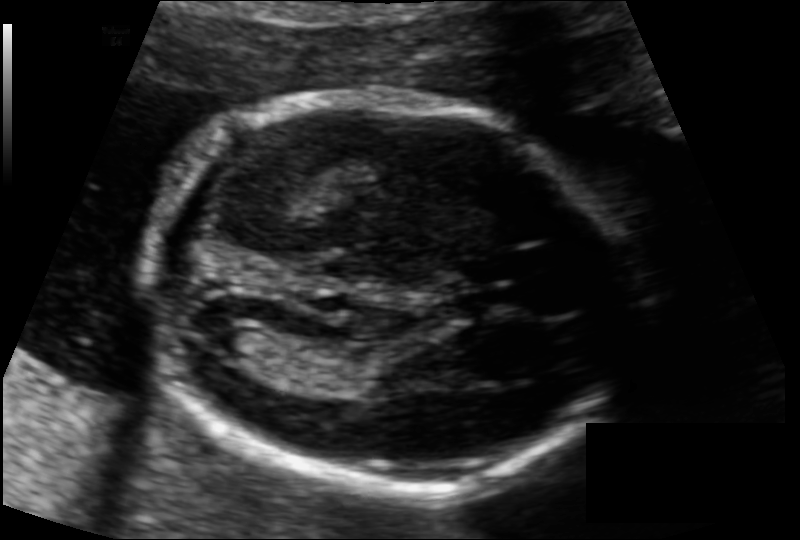
Estimate the fetal head circumference from this 2D ultrasound. Image width: 86.5 mm.

Head circumference: 154.5 mm.